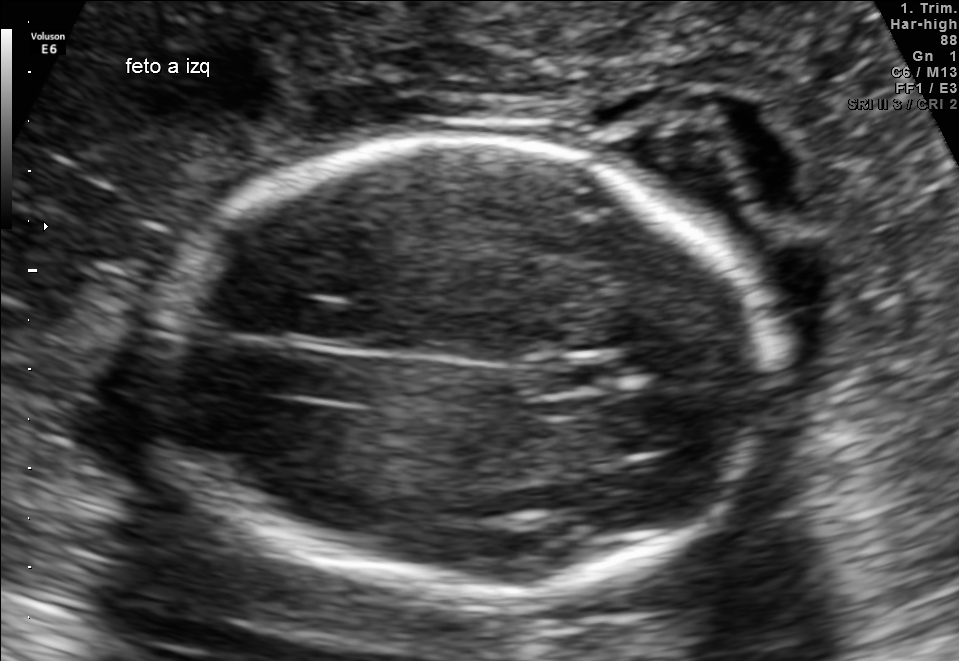
This is a 2D ultrasound frame. Does it show fetal abdomen, fetal brain, fetal femur, fetal thorax, maternal cervix, or other? If it's fetal brain and one of the three standard brain planes (trans-thalamic, trans-cerebellum, trans-ventricular), name which.

Fetal brain (trans-thalamic plane)